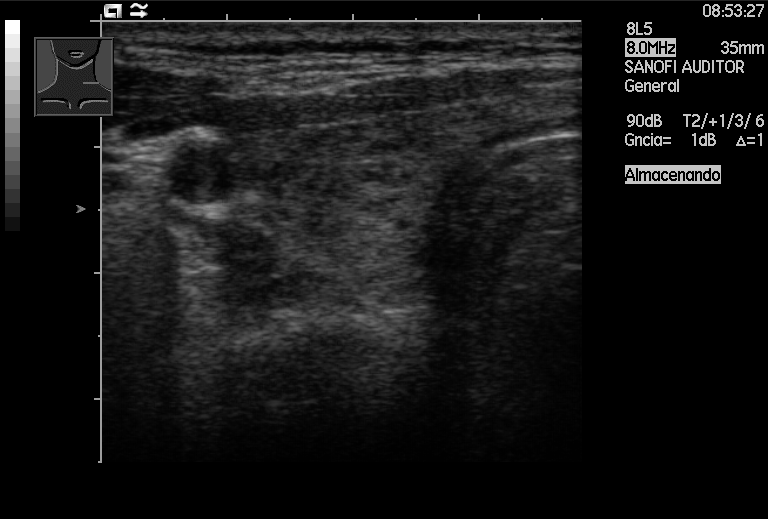
Identify the standard plane in this ultrasound image: fetal abdomen, fetal brain, fetal femur, fetal thorax, maternal cervix, or other. If it's fetal brain and one of the three standard brain planes (trans-thalamic, trans-cerebellum, trans-ventricular), name which.

Other